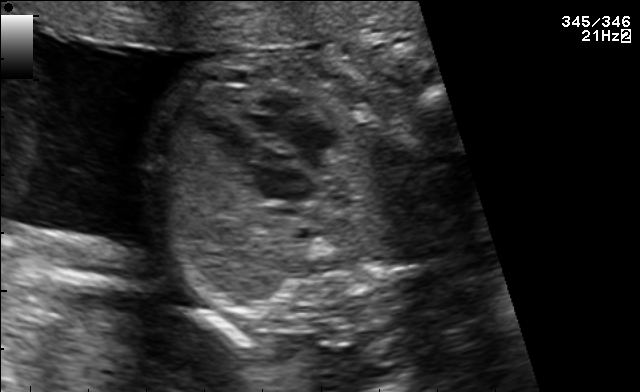
Classify this ultrasound image as one of these — fetal abdomen, fetal brain, fetal femur, fetal thorax, maternal cervix, or other. If it's fetal brain and one of the three standard brain planes (trans-thalamic, trans-cerebellum, trans-ventricular), name which.

Fetal thorax